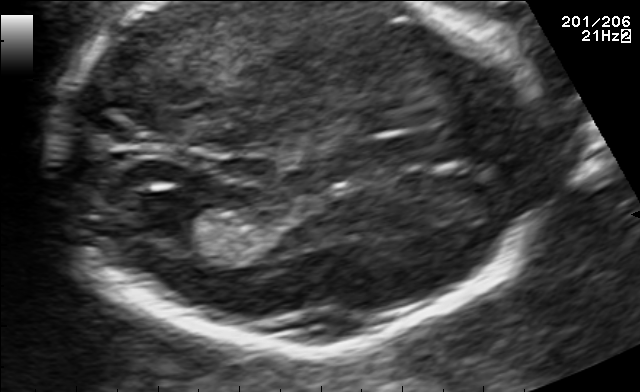
Fetal brain, trans-thalamic plane. Locate the cavum septum pellucidum (CSP) and lateral ventricle (LV), if visible. Give bounding boxes as [x1,y1,x2,y2].

CSP: [369,125,459,171]
Lateral ventricle: [135,197,219,247]